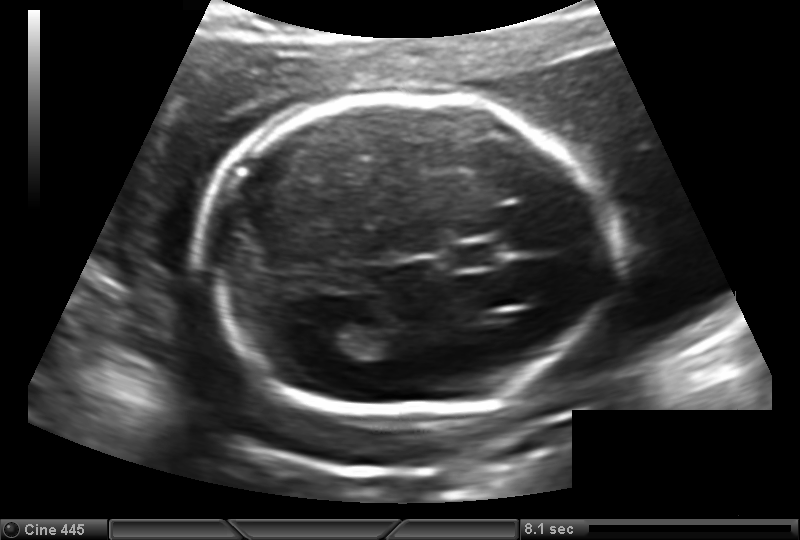
Fetal head ultrasound. Image width: 119.4 mm. Give [x1,y1,x2,y2] bounding boxes for each visible structure among: fetal head, CSP, LV.

Head: [208,94,607,415]
CSP: [446,238,504,272]
Lateral ventricle: [315,320,367,358]